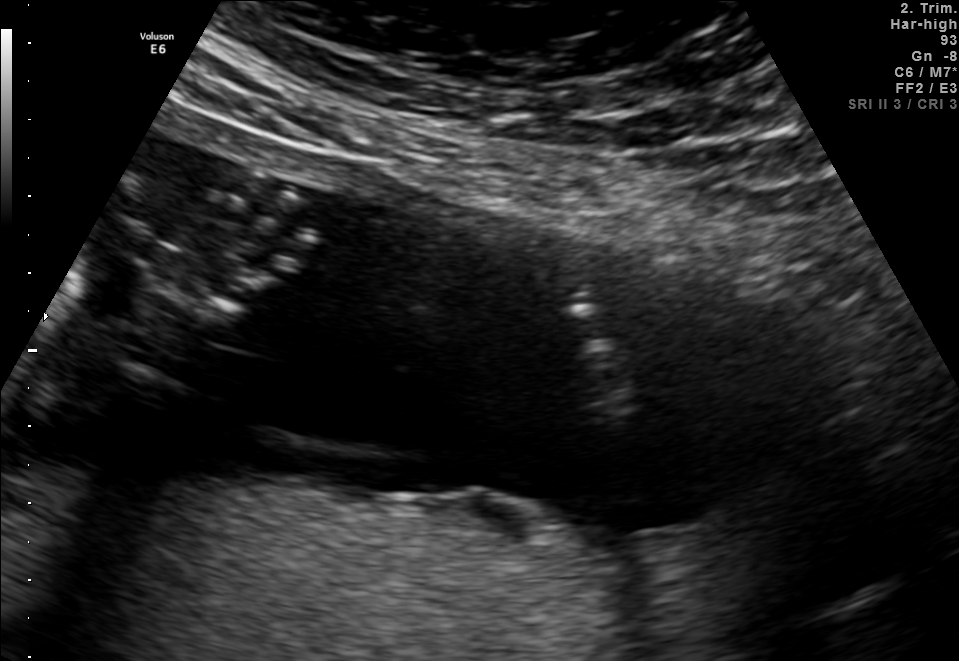
Classify this ultrasound image as one of these — fetal abdomen, fetal brain, fetal femur, fetal thorax, maternal cervix, or other. If it's fetal brain and one of the three standard brain planes (trans-thalamic, trans-cerebellum, trans-ventricular), name which.

Other